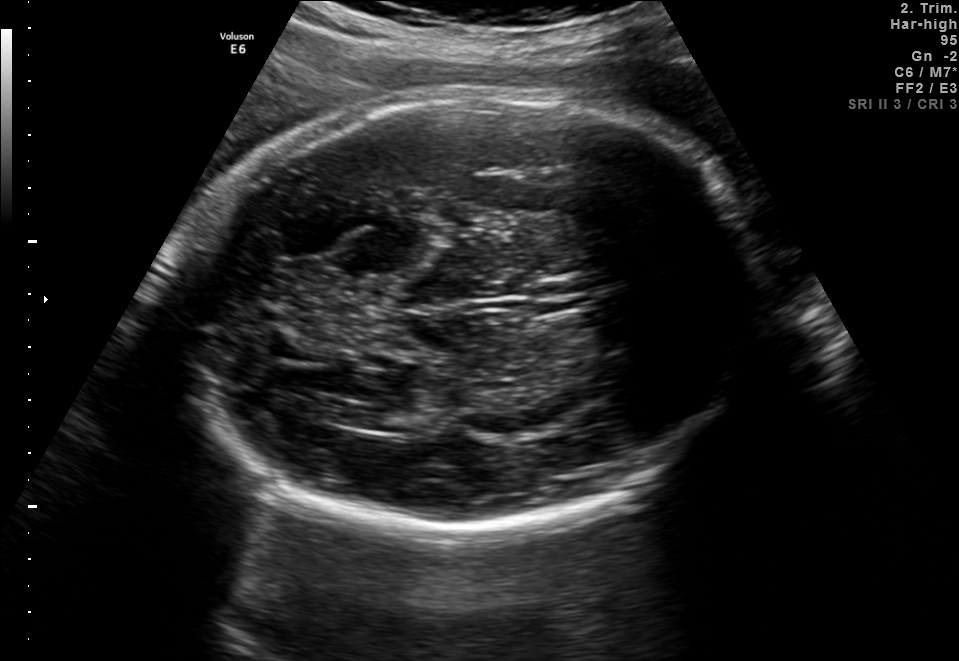
Fetal brain, trans-ventricular plane. Where is the cavum septum pellucidum?

CSP bounding box: [524,272,603,318]